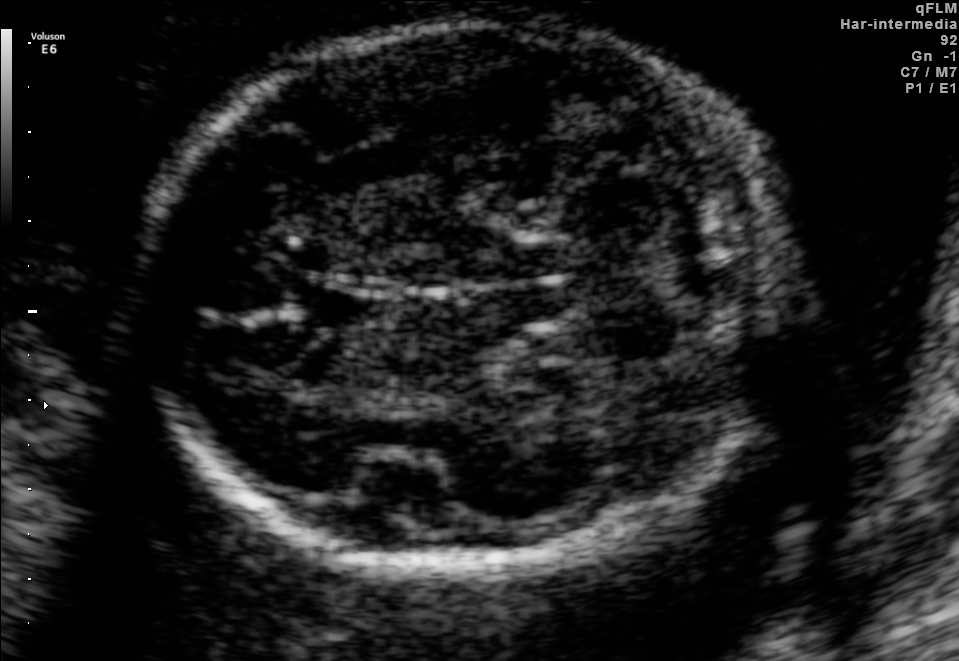
Classify this ultrasound image as one of these — fetal abdomen, fetal brain, fetal femur, fetal thorax, maternal cervix, or other. If it's fetal brain and one of the three standard brain planes (trans-thalamic, trans-cerebellum, trans-ventricular), name which.

Fetal brain (trans-cerebellum plane)